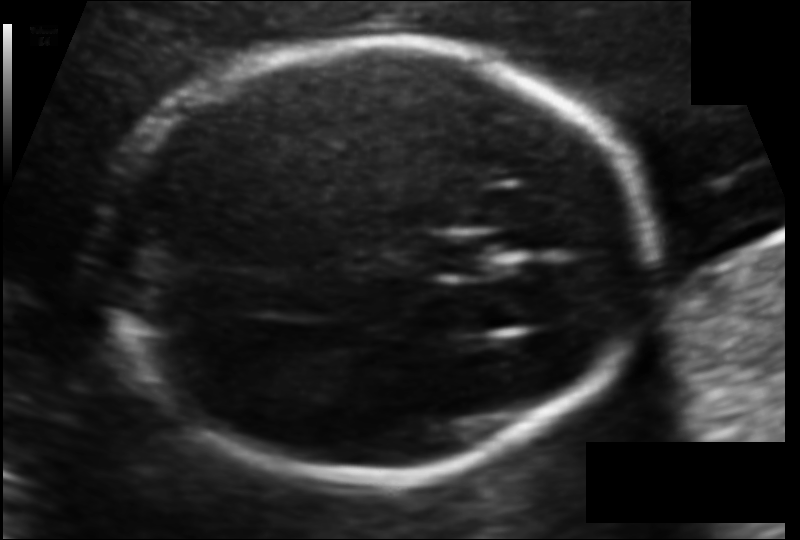
Measure the fetal head circumference shown in this ultrasound image. Image width: 83.5 mm.

Head circumference: 167.4 mm.